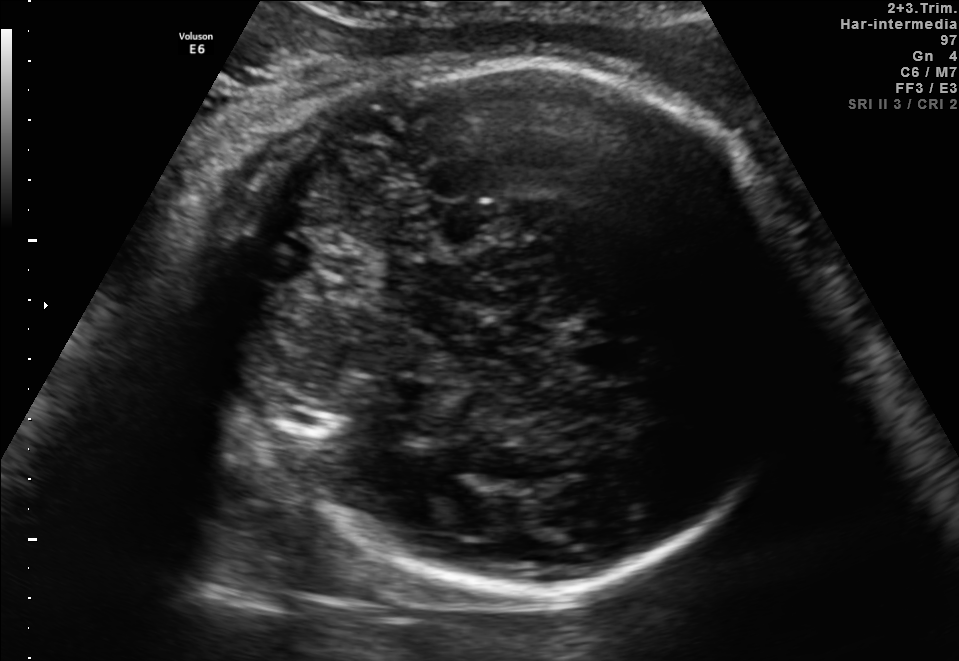
Which standard ultrasound plane is shown: fetal abdomen, fetal brain, fetal femur, fetal thorax, maternal cervix, or other? If it's fetal brain and one of the three standard brain planes (trans-thalamic, trans-cerebellum, trans-ventricular), name which.

Fetal brain (trans-thalamic plane)